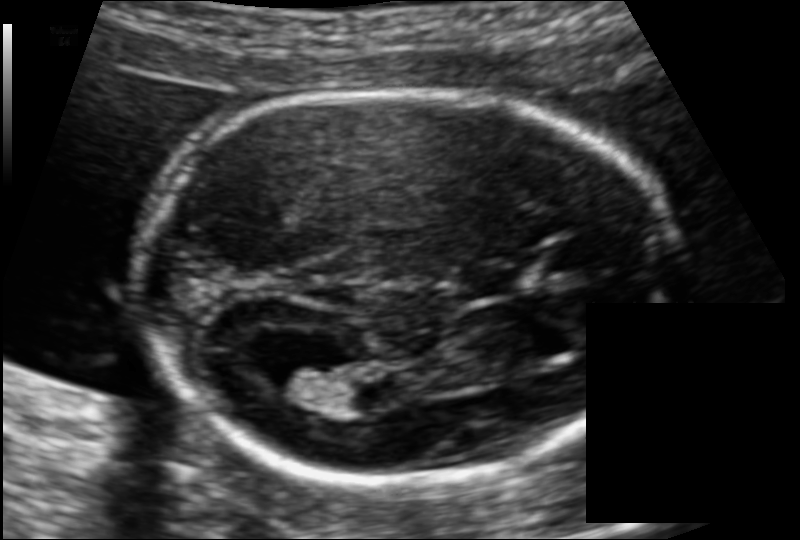
Estimate the fetal head circumference from this 2D ultrasound.

Head circumference: 159.9 mm (image width 85.1 mm).